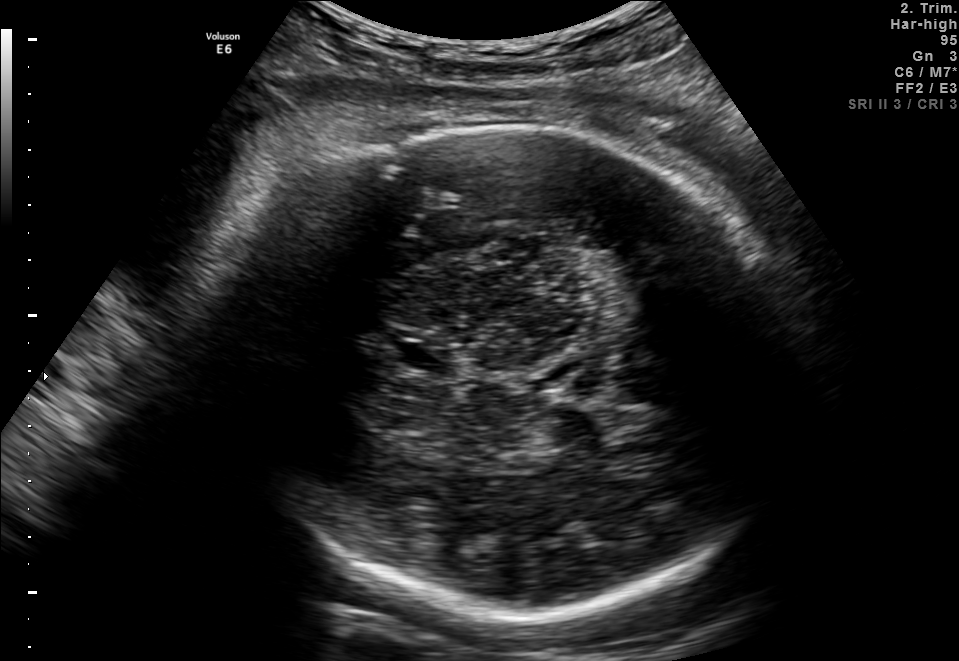
Fetal brain, trans-thalamic plane. Locate the cavum septum pellucidum.

CSP: [400,340,455,375]